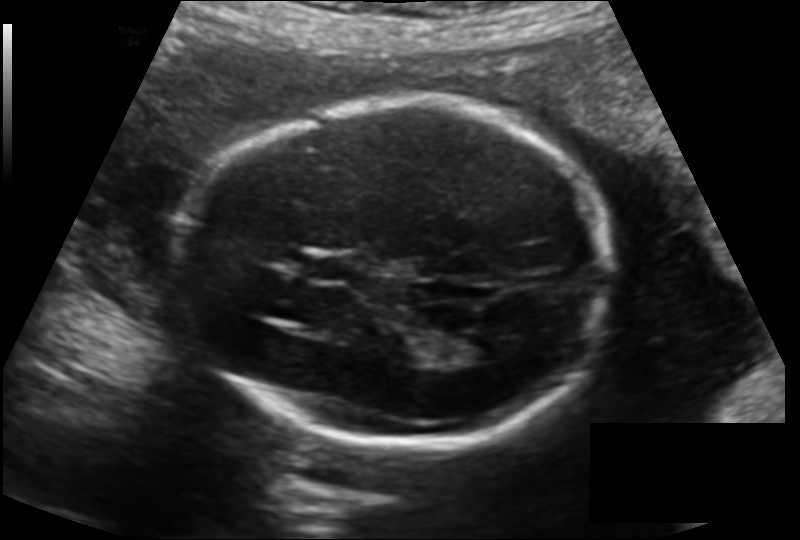
Estimate the fetal head circumference from this 2D ultrasound.

Head circumference: 180.7 mm (image width 115.3 mm).